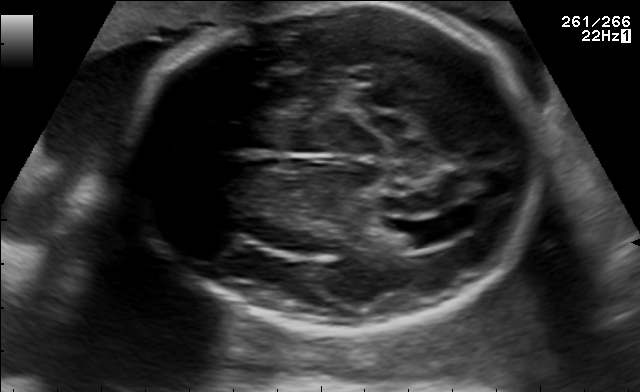
Fetal brain, trans-ventricular plane. Locate the lateral ventricle.

Lateral ventricle: [392,211,465,256]